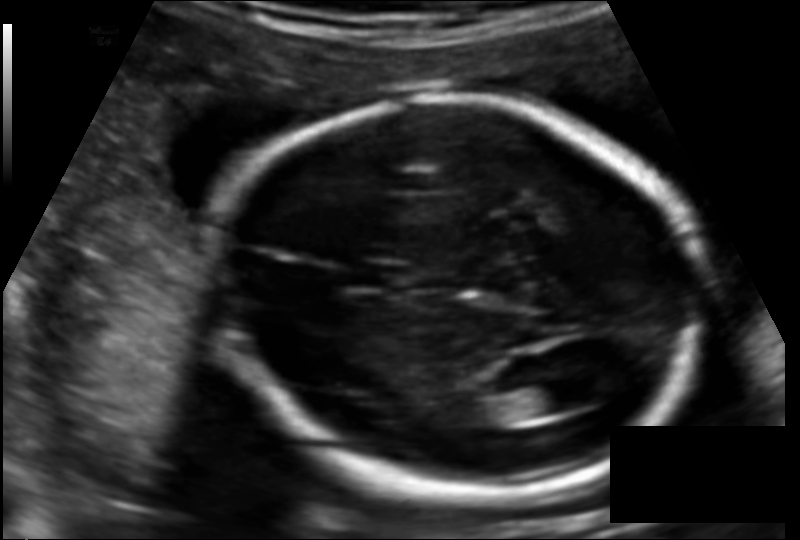
In this fetal head ultrasound, give the bounding box of the cavum septum pellucidum. Image width: 99.4 mm.

[344,260,403,290]